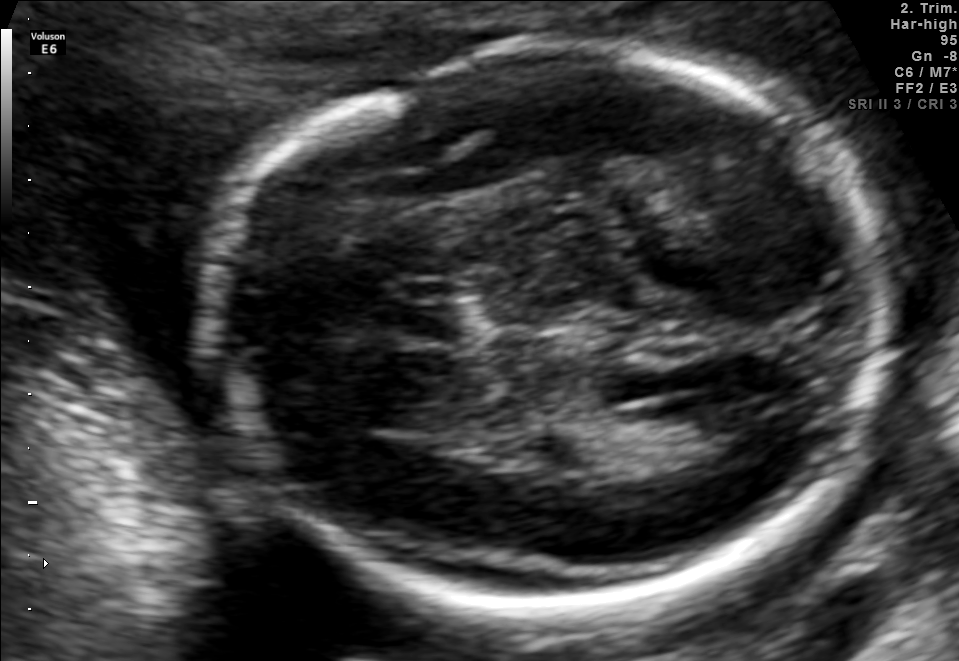
Fetal brain, trans-ventricular plane. Where is the fetal head?

Head bounding box: [194,37,909,610]